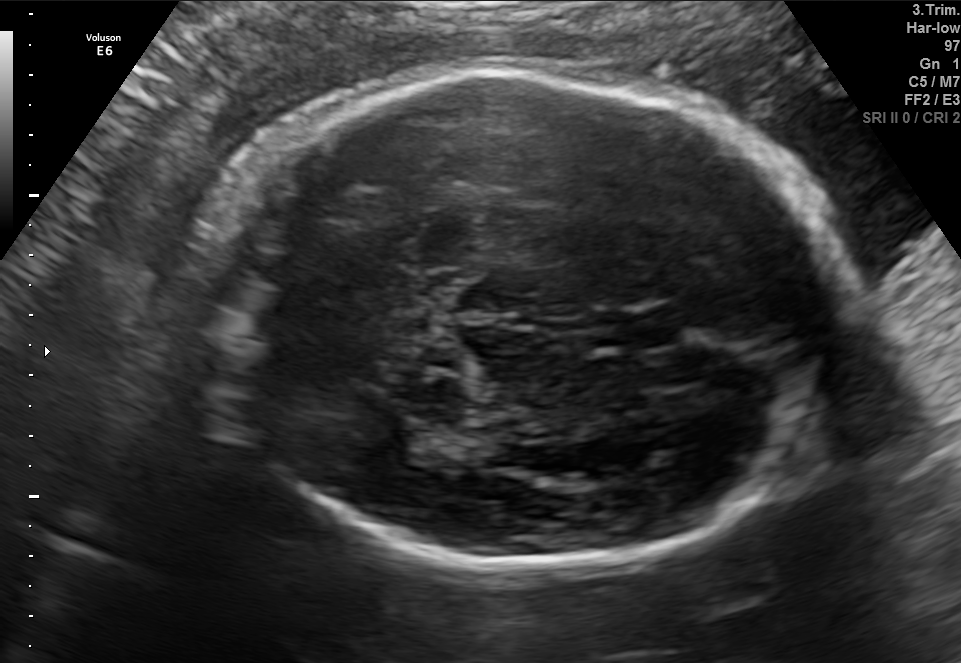
Fetal brain, trans-thalamic plane. Locate the fetal head.

Head: [196,64,841,565]